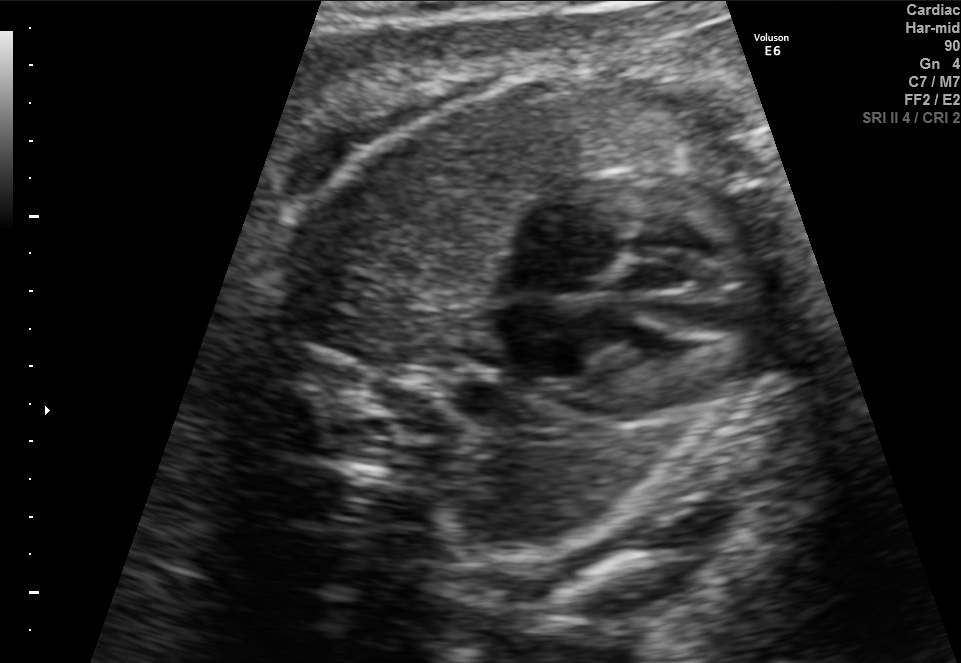
This is a 2D ultrasound frame. Does it show fetal abdomen, fetal brain, fetal femur, fetal thorax, maternal cervix, or other? If it's fetal brain and one of the three standard brain planes (trans-thalamic, trans-cerebellum, trans-ventricular), name which.

Fetal thorax